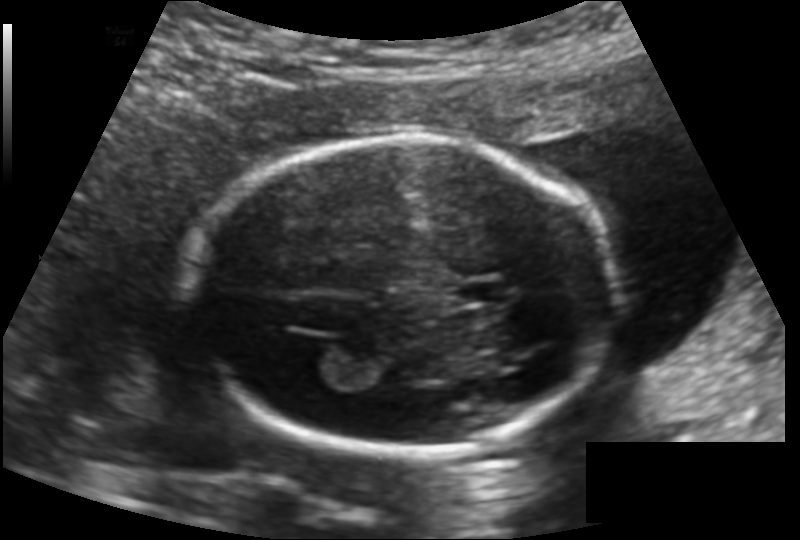
Fetal head ultrasound. Image width: 109.1 mm. Where is the cavum septum pellucidum?

CSP bounding box: [457,280,508,306]